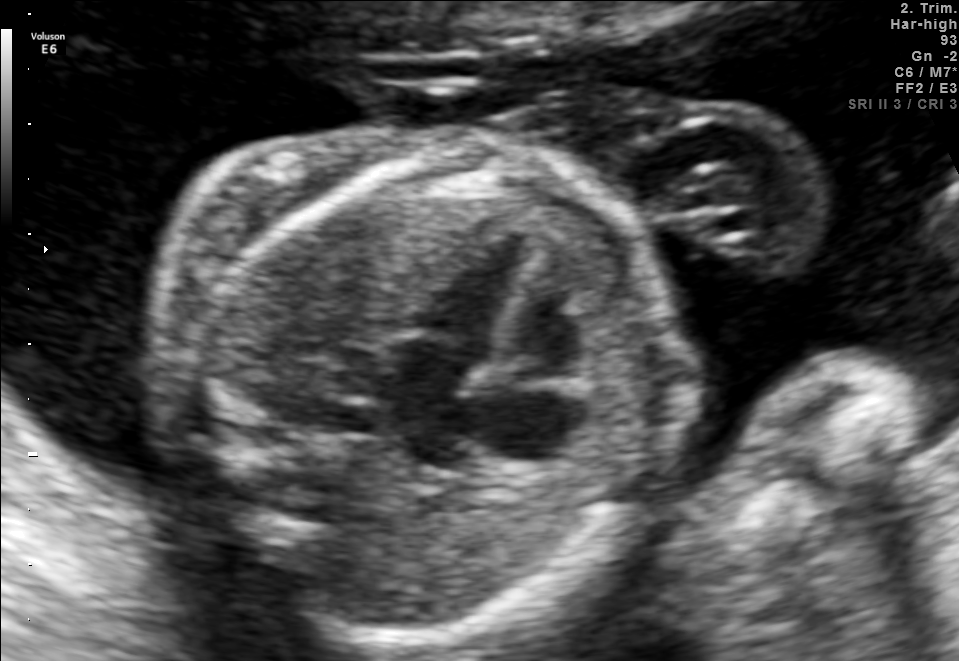
Which standard ultrasound plane is shown: fetal abdomen, fetal brain, fetal femur, fetal thorax, maternal cervix, or other? If it's fetal brain and one of the three standard brain planes (trans-thalamic, trans-cerebellum, trans-ventricular), name which.

Fetal thorax